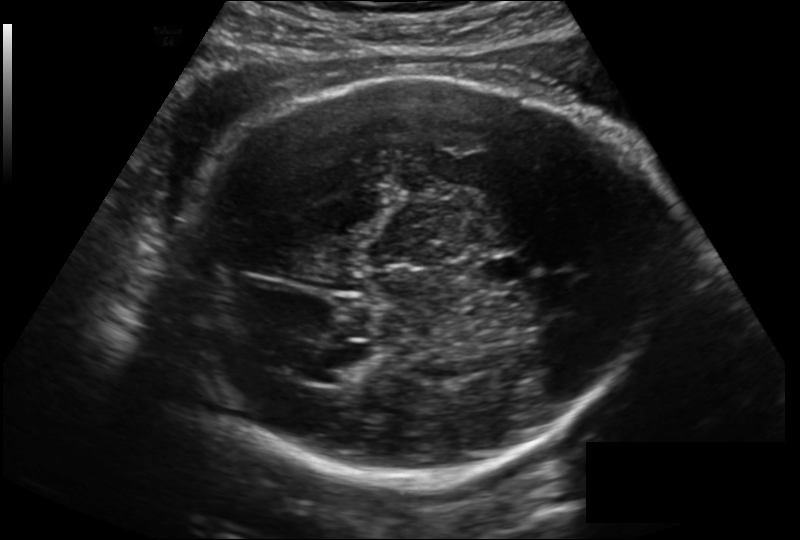
In this fetal head ultrasound, give bounding boxes for the head outline, cavum septum pellucidum (CSP), and lateral ventricle (LV), where visible. Image width: 159.3 mm.

Head: [167,76,657,477]
CSP: [474,246,532,293]
Lateral ventricle: [313,348,372,386]